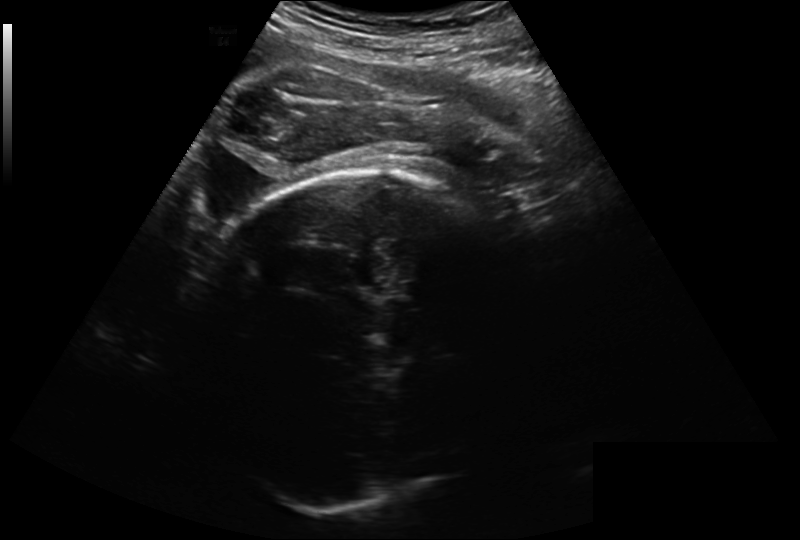
In this fetal head ultrasound, give bounding boxes for the head outline, cavum septum pellucidum (CSP), and lateral ventricle (LV), where visible. Image width: 208.2 mm.

Head: [181,170,536,512]